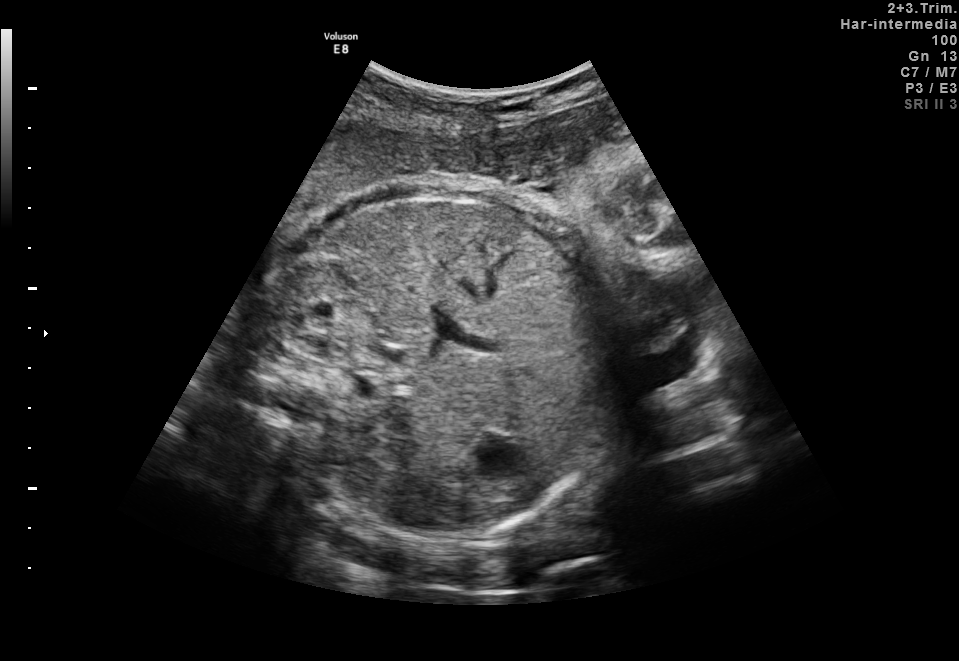
This is a 2D ultrasound frame. Does it show fetal abdomen, fetal brain, fetal femur, fetal thorax, maternal cervix, or other? If it's fetal brain and one of the three standard brain planes (trans-thalamic, trans-cerebellum, trans-ventricular), name which.

Fetal abdomen